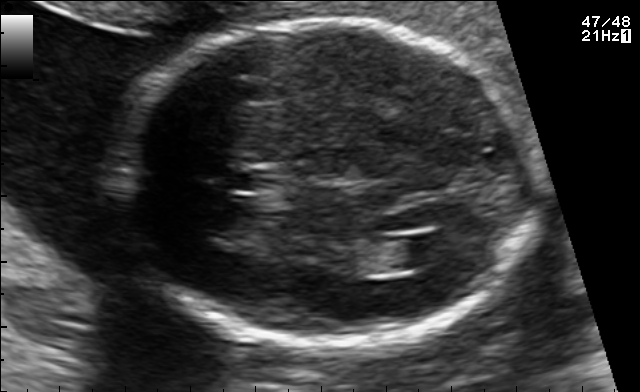
In this fetal brain, trans-ventricular plane, give bounding boxes for the head outline, cavum septum pellucidum (CSP), and lateral ventricle (LV), where visible.

Head: [109,15,545,353]
CSP: [231,169,273,191]
Lateral ventricle: [392,230,453,269]